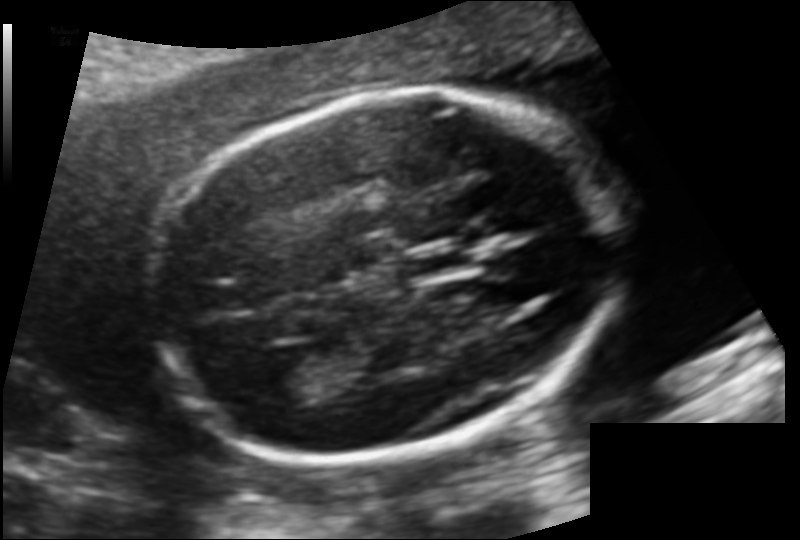
In this fetal head ultrasound, give the bounding box of the fetal head. Image width: 96.3 mm.

[152,92,613,459]